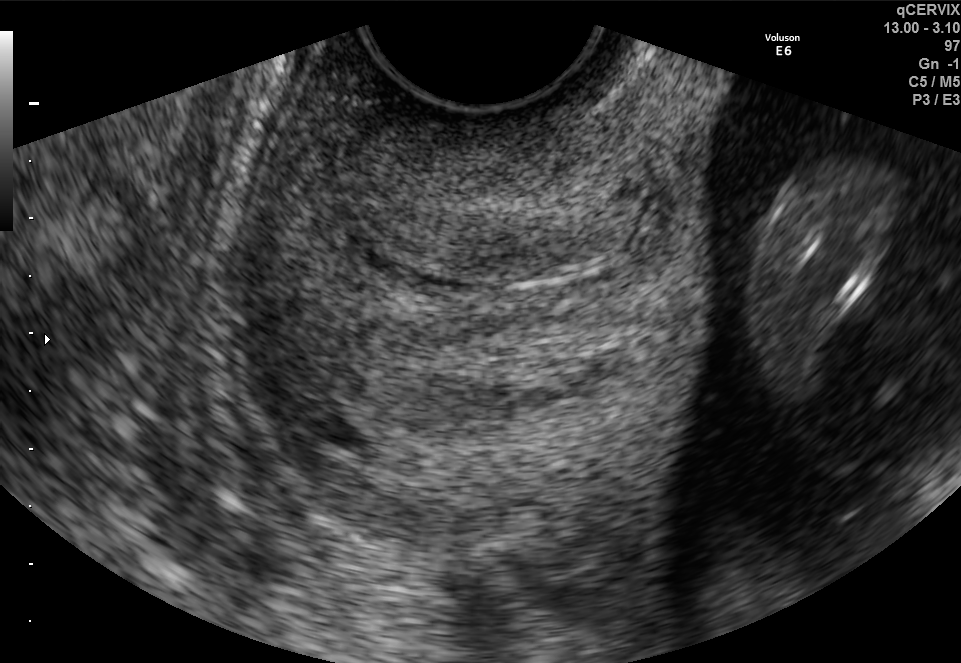
This is a 2D ultrasound frame. Does it show fetal abdomen, fetal brain, fetal femur, fetal thorax, maternal cervix, or other? If it's fetal brain and one of the three standard brain planes (trans-thalamic, trans-cerebellum, trans-ventricular), name which.

Maternal cervix